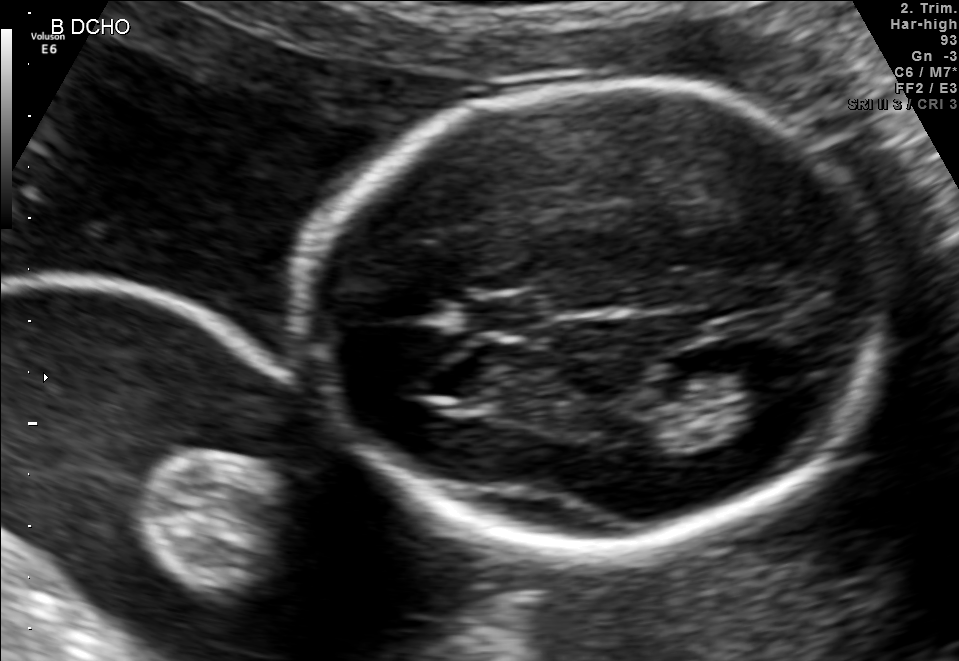
Fetal brain, trans-thalamic plane. Locate the lateral ventricle.

Lateral ventricle: [709,331,813,421]